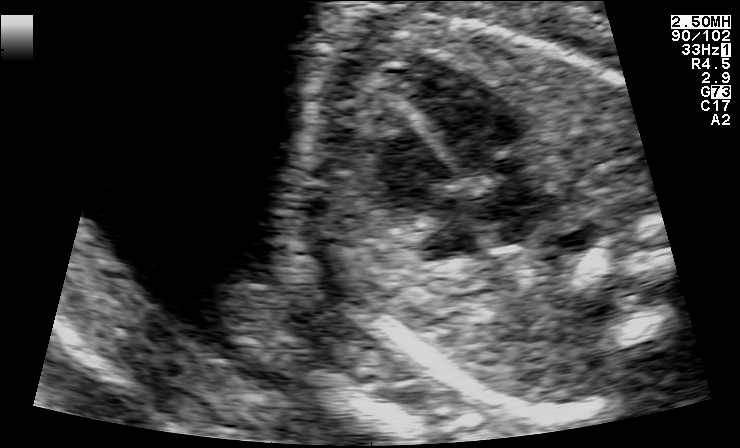
Classify this ultrasound image as one of these — fetal abdomen, fetal brain, fetal femur, fetal thorax, maternal cervix, or other. If it's fetal brain and one of the three standard brain planes (trans-thalamic, trans-cerebellum, trans-ventricular), name which.

Fetal thorax